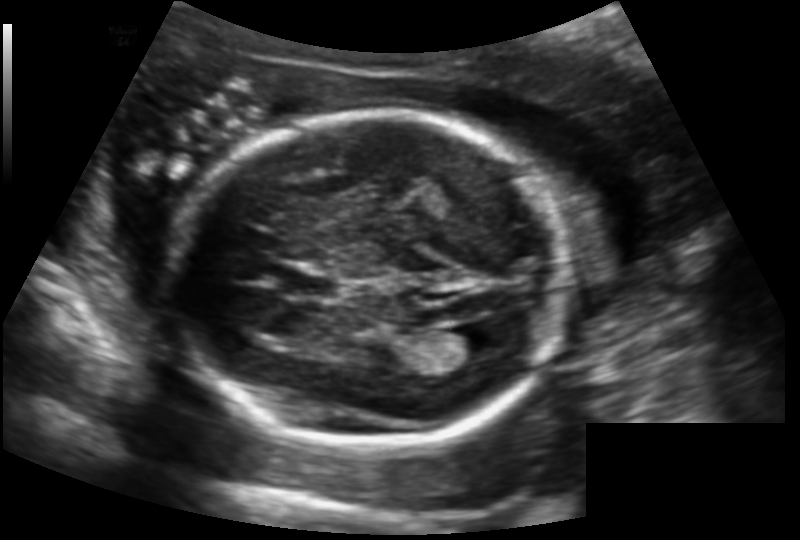
In this fetal head ultrasound, give bounding boxes for the head outline, cavum septum pellucidum (CSP), and lateral ventricle (LV), where visible. Image width: 117.4 mm.

Head: [172,113,568,449]
CSP: [280,267,340,298]
Lateral ventricle: [439,318,502,367]